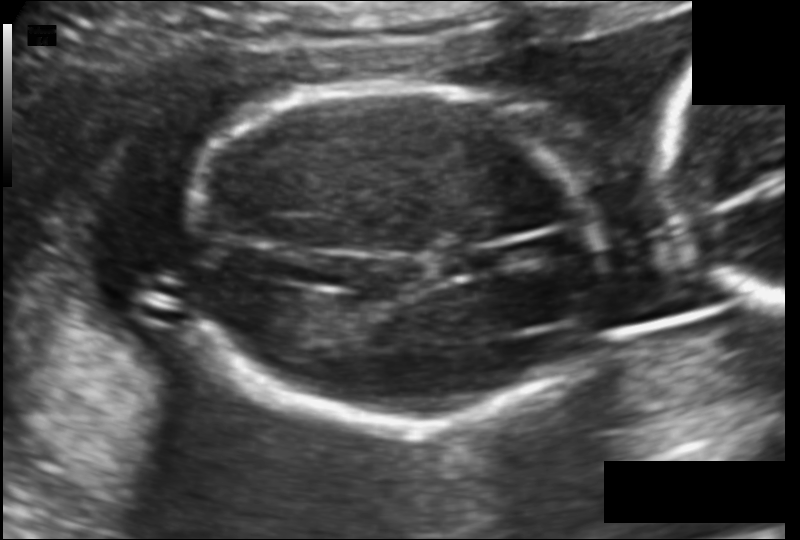
Fetal head ultrasound. Image width: 94.3 mm. Locate the cavum septum pellucidum.

CSP: [441,248,486,277]